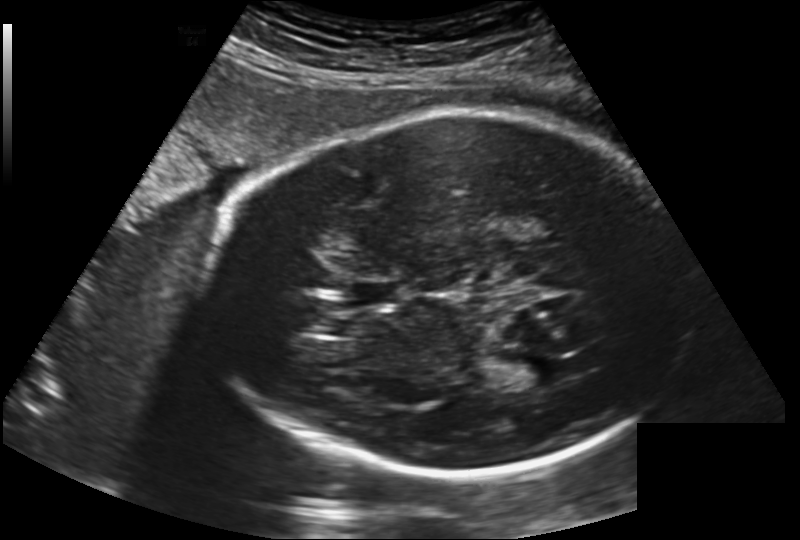
Fetal head ultrasound. Image width: 161.7 mm. Locate the cavum septum pellucidum.

CSP: [352,279,401,308]